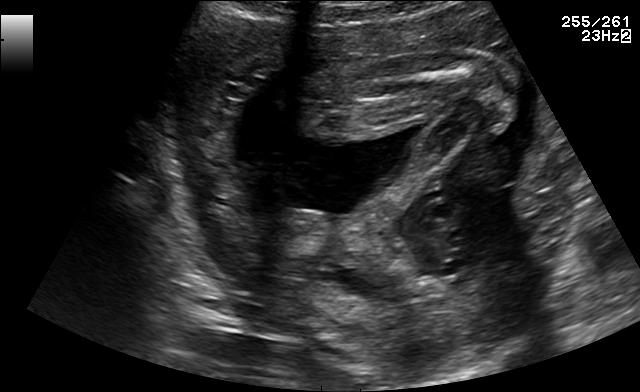
Classify this ultrasound image as one of these — fetal abdomen, fetal brain, fetal femur, fetal thorax, maternal cervix, or other. If it's fetal brain and one of the three standard brain planes (trans-thalamic, trans-cerebellum, trans-ventricular), name which.

Other